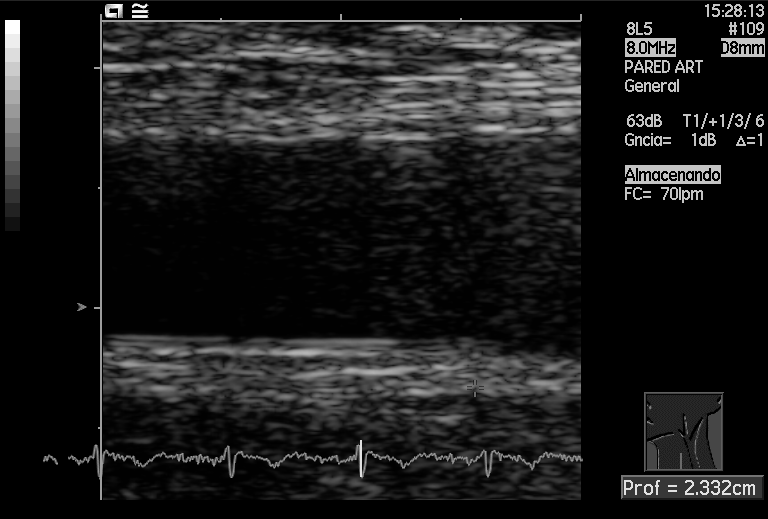
This is a 2D ultrasound frame. Does it show fetal abdomen, fetal brain, fetal femur, fetal thorax, maternal cervix, or other? If it's fetal brain and one of the three standard brain planes (trans-thalamic, trans-cerebellum, trans-ventricular), name which.

Other